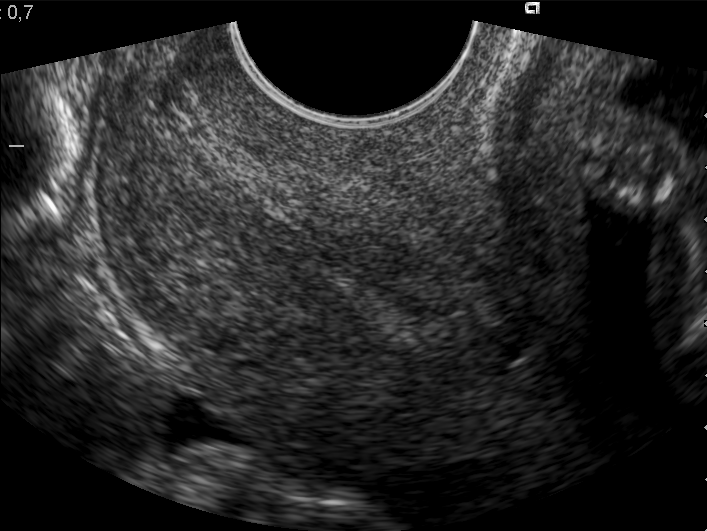
Identify the standard plane in this ultrasound image: fetal abdomen, fetal brain, fetal femur, fetal thorax, maternal cervix, or other. If it's fetal brain and one of the three standard brain planes (trans-thalamic, trans-cerebellum, trans-ventricular), name which.

Maternal cervix